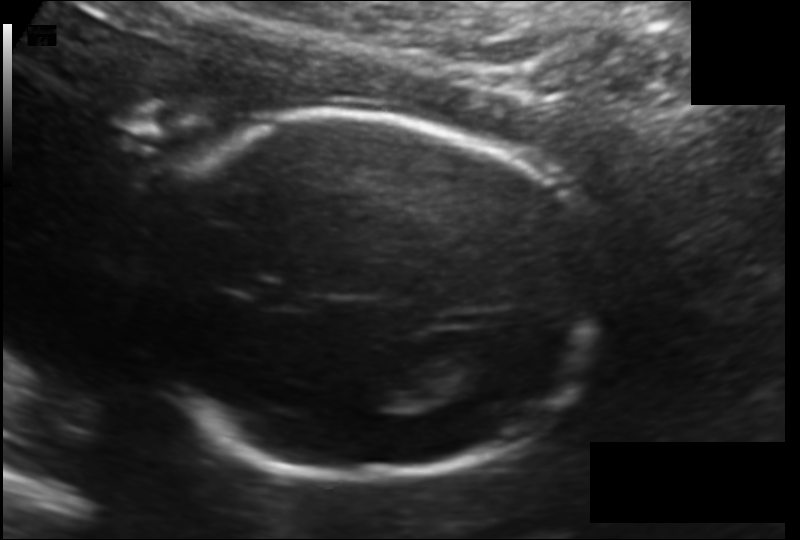
In this fetal head ultrasound, give the bounding box of the fetal head. Image width: 107.8 mm.

[133,112,598,480]